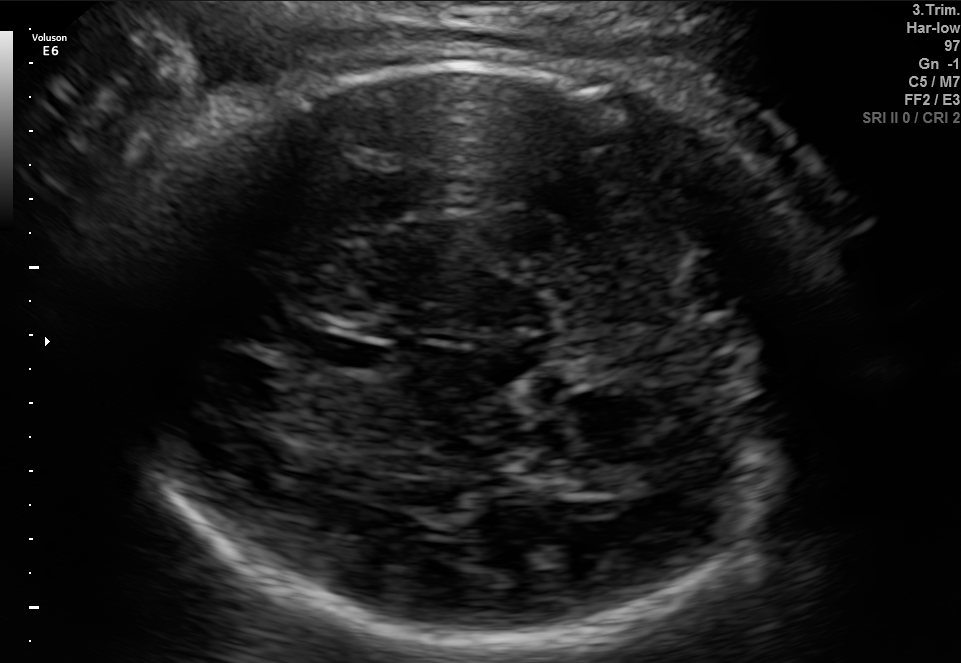
In this fetal brain, trans-thalamic plane, give the bounding box of the cavum septum pellucidum.

[306,332,392,375]